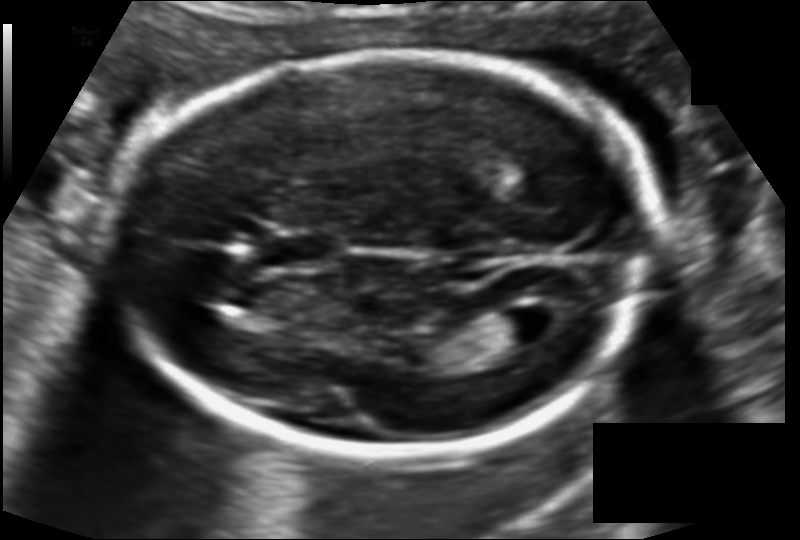
Fetal head ultrasound. Image width: 92.2 mm. Locate the fetal head and, if visible, the cavum septum pellucidum (CSP) and lateral ventricle (LV). Give bounding boxes as [x1,y1,x2,y2].

Head: [108,53,653,451]
CSP: [269,233,331,266]
Lateral ventricle: [483,297,561,355]